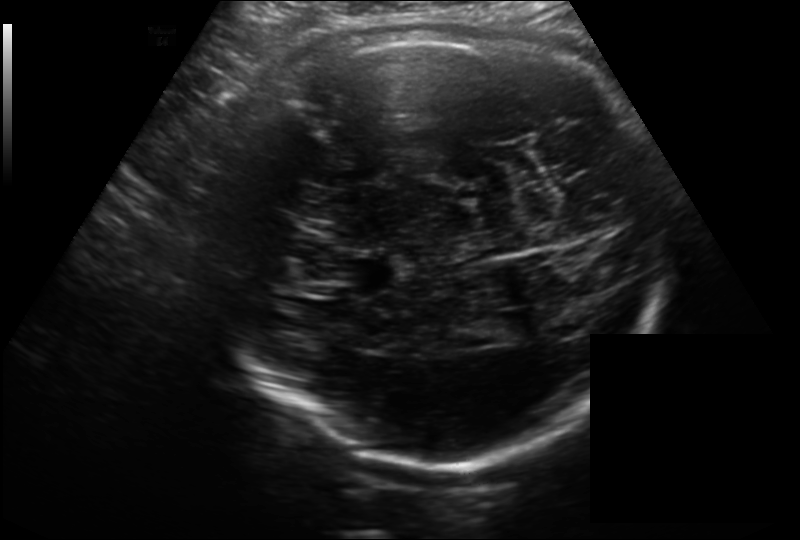
Estimate the fetal head circumference from this 2D ultrasound. Image width: 171.5 mm.

Head circumference: 311.2 mm.